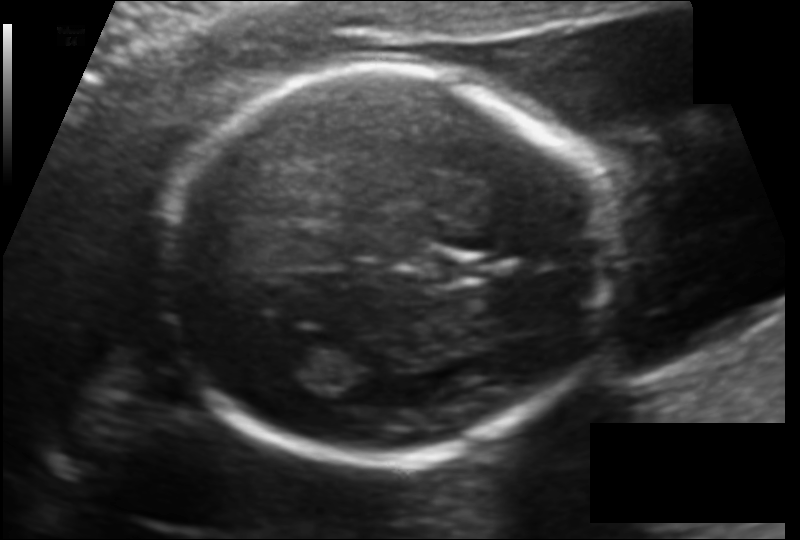
Fetal head ultrasound. Image width: 98.0 mm. Locate the fetal head and, if visible, the cavum septum pellucidum (CSP) and lateral ventricle (LV). Give bounding boxes as [x1,y1,x2,y2].

Head: [156,69,606,462]